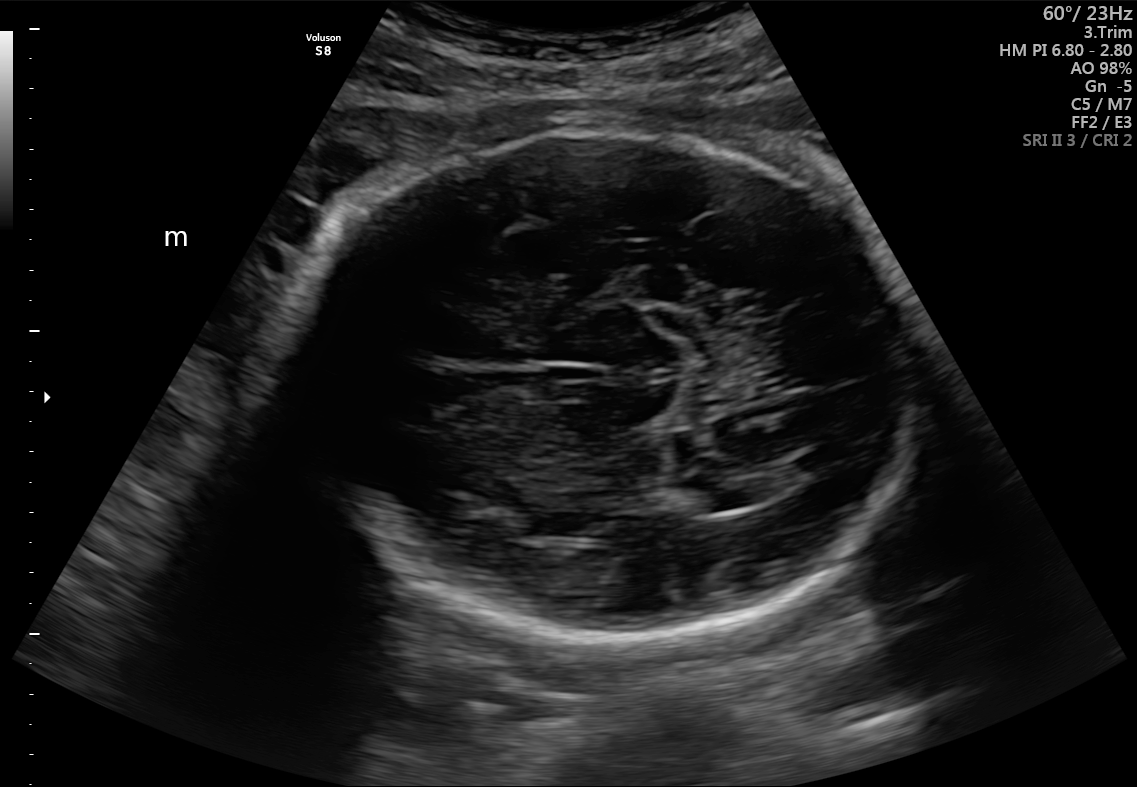
In this fetal brain, trans-thalamic plane, give the bounding box of the fetal head.

[286,135,920,645]